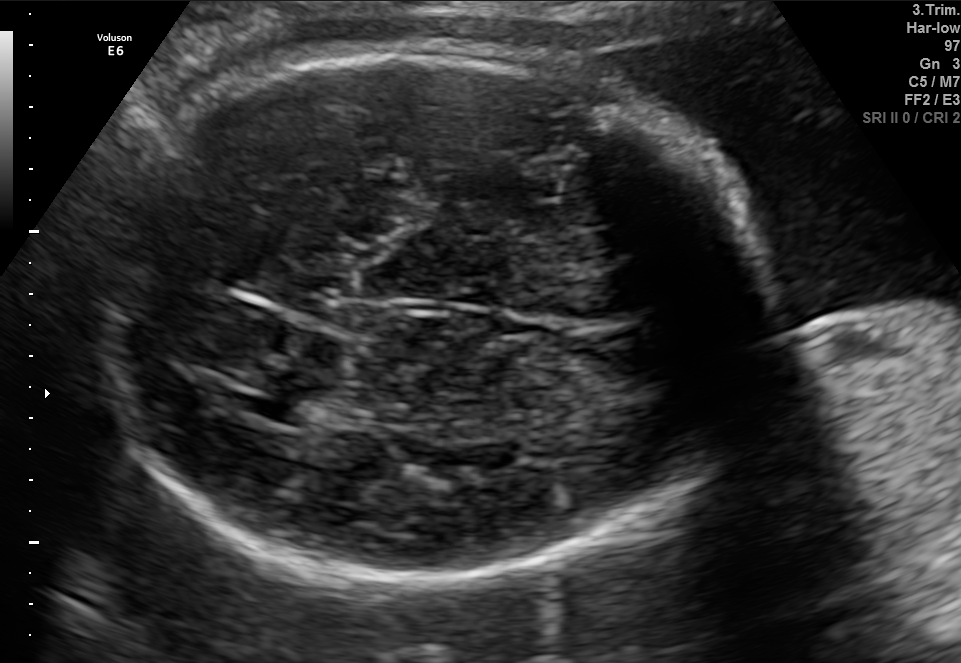
Fetal brain, trans-thalamic plane. Where is the fetal head?

Head bounding box: [86,43,775,580]